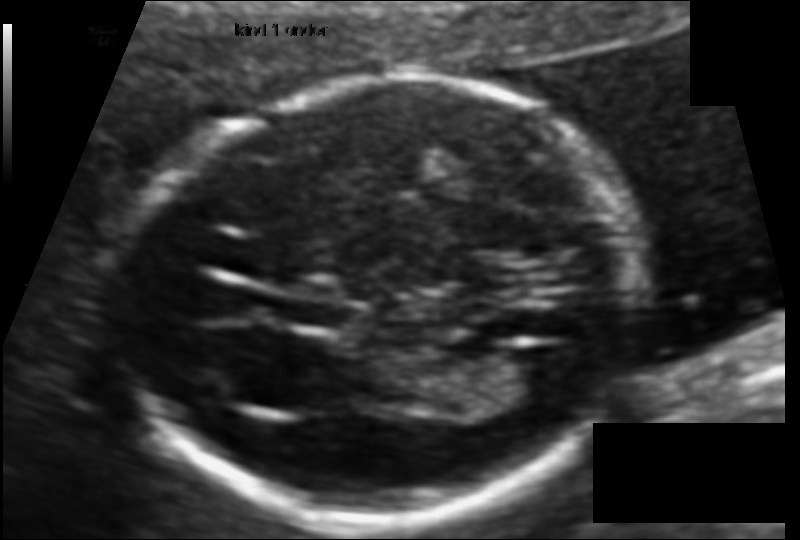
In this fetal head ultrasound, give the bounding box of the cavum septum pellucidum. Image width: 75.7 mm.

[290,297,353,332]